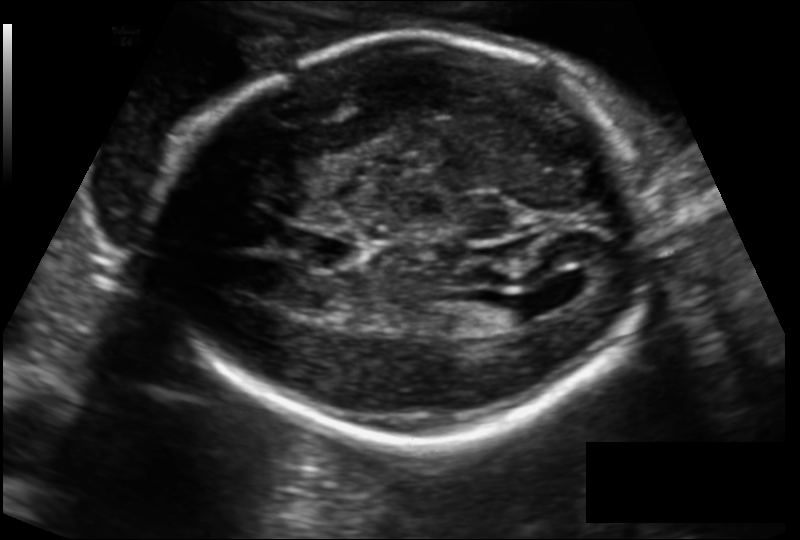
Fetal head ultrasound. Image width: 119.5 mm. Locate the fetal head.

Head: [154,35,659,440]